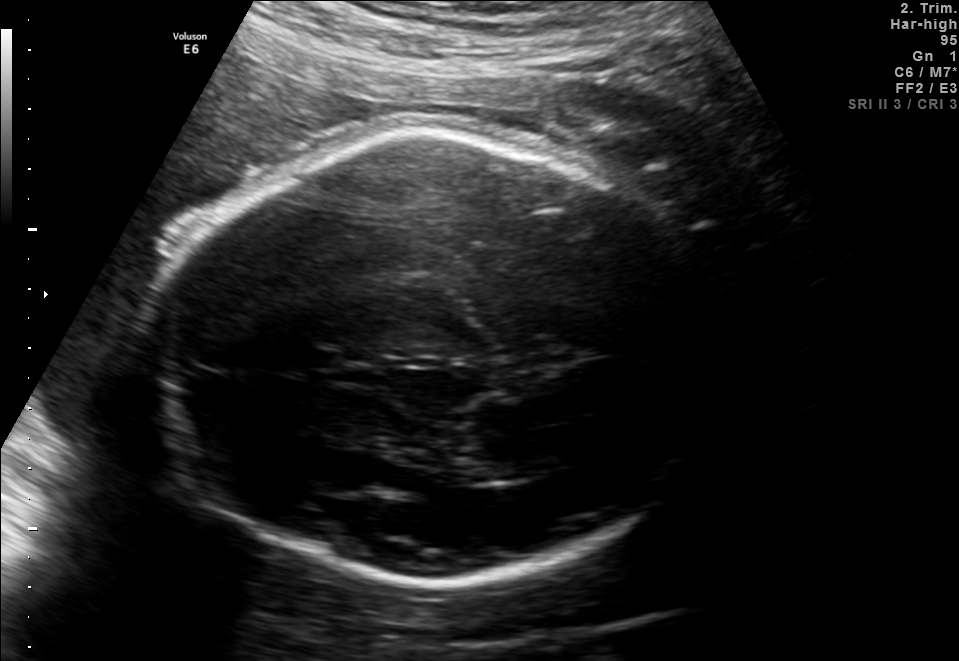
In this fetal brain, trans-thalamic plane, give bounding boxes for the head outline, cavum septum pellucidum (CSP), and lateral ventricle (LV), where visible.

Head: [141,127,714,578]